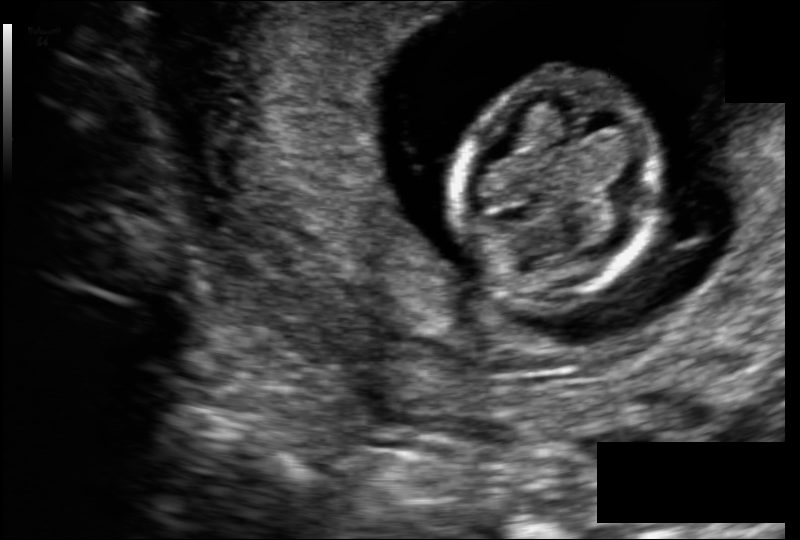
From this fetal ultrasound, estimate the head circumference (image width 87.2 mm).

Head circumference: 79.5 mm.